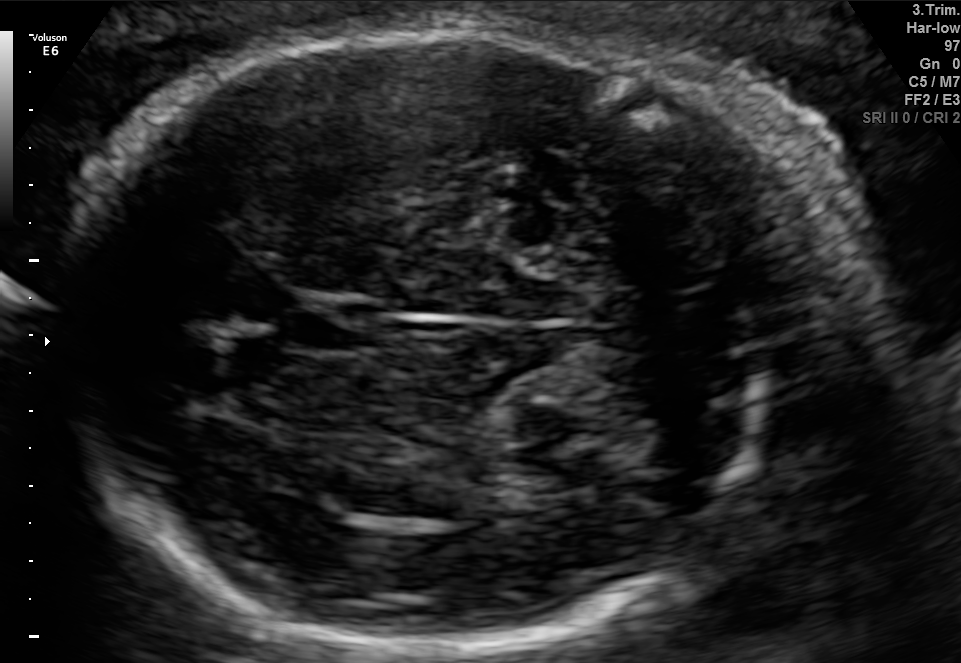
Fetal brain, trans-cerebellum plane. Give [x1,y1,x2,y2] bounding boxes for each visible structure among: fetal head, CSP, LV.

Head: [61,26,816,643]
CSP: [279,290,371,354]